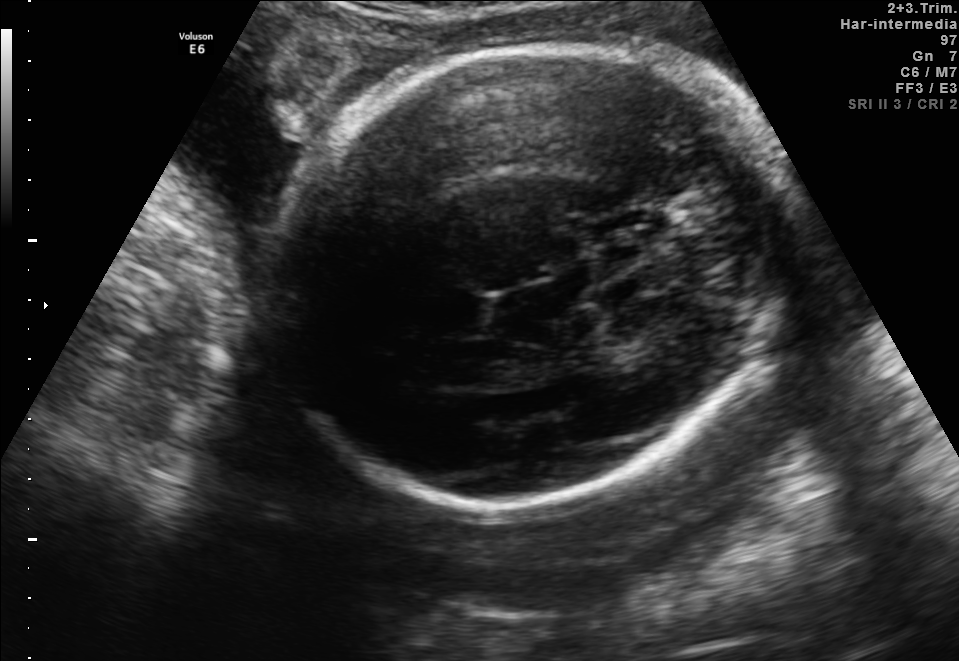
Fetal brain, trans-thalamic plane. Locate the fetal head and, if visible, the cavum septum pellucidum (CSP) and lateral ventricle (LV). Give bounding boxes as [x1,y1,x2,y2].

Head: [266,43,787,510]